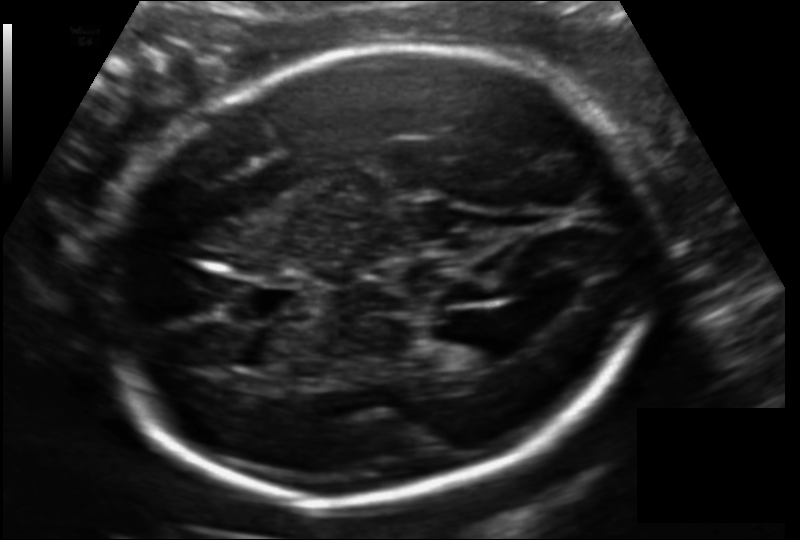
Fetal head ultrasound. Image width: 111.6 mm. Give [x1,y1,x2,y2] bounding boxes for each visible structure among: fetal head, CSP, LV.

Head: [115,46,650,506]
CSP: [238,277,311,325]
Lateral ventricle: [435,327,504,377]